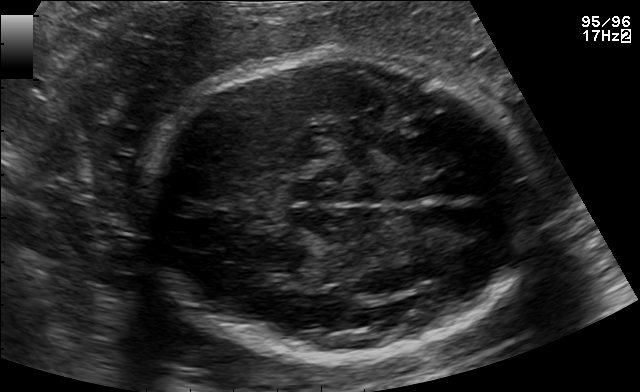
Fetal brain, trans-thalamic plane. Locate the fetal head.

Head: [146,55,529,358]